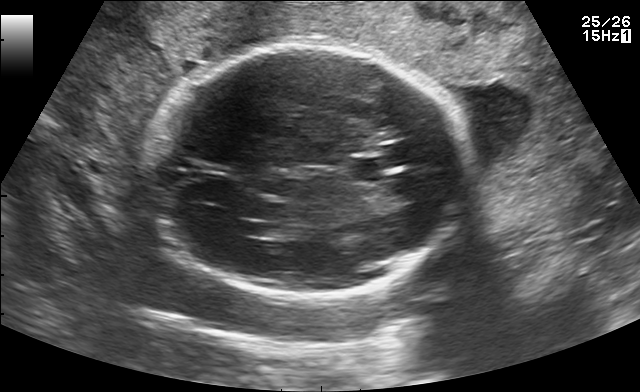
In this fetal brain, trans-ventricular plane, give the bounding box of the lateral ventricle.

[232,218,267,237]